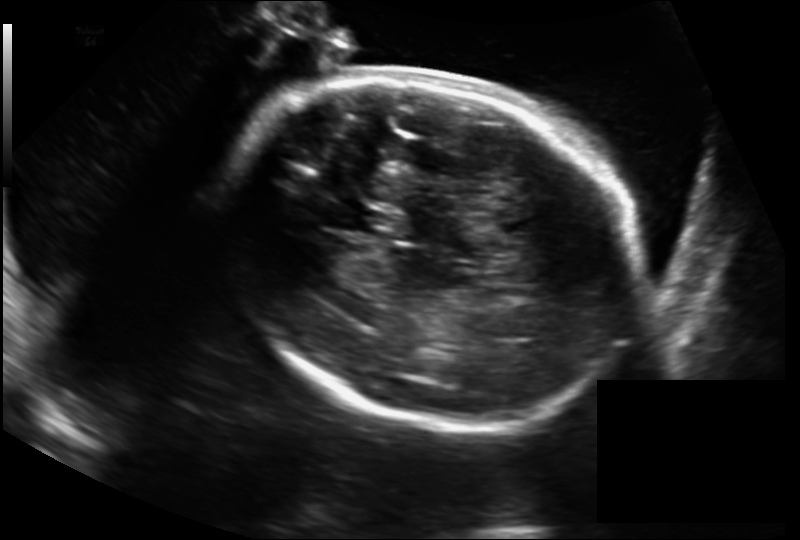
Fetal head ultrasound. Image width: 169.0 mm. Give [x1,y1,x2,y2] bounding boxes for each visible structure among: fetal head, CSP, LV.

Head: [216,78,639,423]